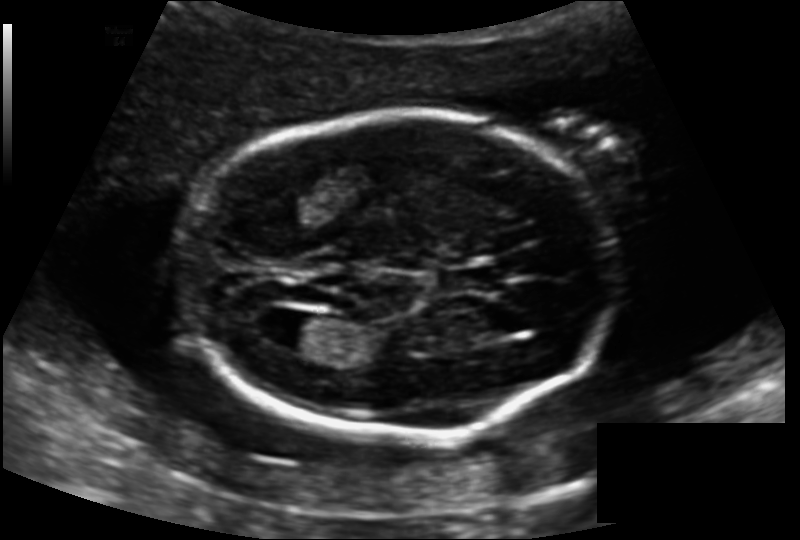
In this fetal head ultrasound, give the bounding box of the lateral ventricle. Image width: 111.5 mm.

[267,311,331,355]